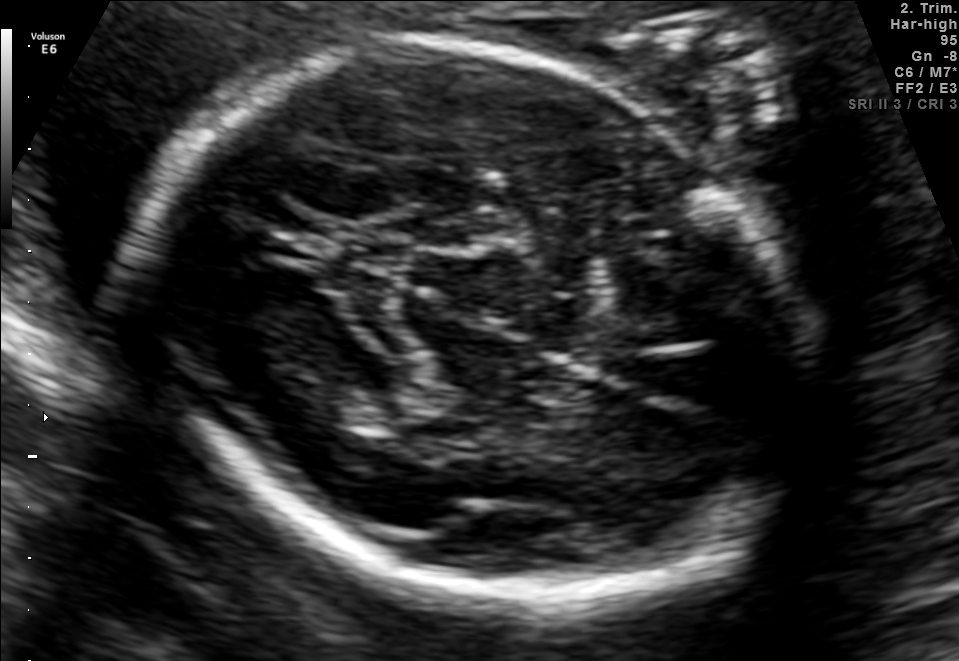
Fetal brain, trans-thalamic plane. Locate the fetal head.

Head: [143,40,802,601]